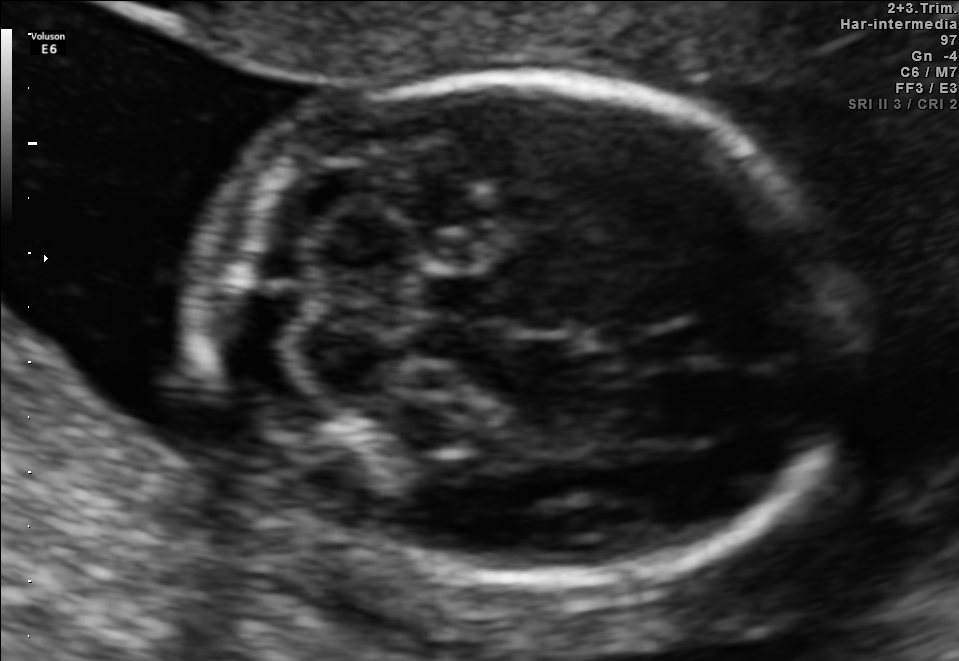
This is a 2D ultrasound frame. Does it show fetal abdomen, fetal brain, fetal femur, fetal thorax, maternal cervix, or other? If it's fetal brain and one of the three standard brain planes (trans-thalamic, trans-cerebellum, trans-ventricular), name which.

Fetal brain (trans-cerebellum plane)